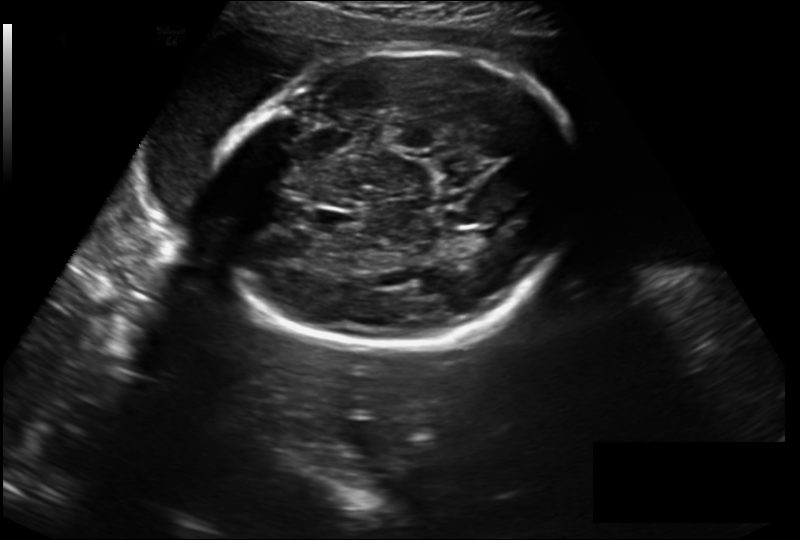
Fetal head ultrasound. Image width: 184.1 mm. Locate the fetal head.

Head: [212,52,581,347]